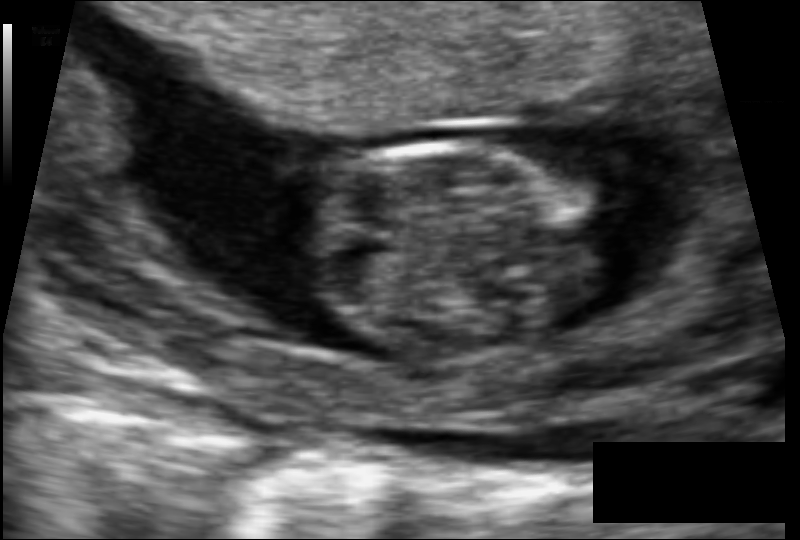
In this fetal head ultrasound, give bounding boxes for the head outline, cavum septum pellucidum (CSP), and lateral ventricle (LV), where visible. Image width: 61.8 mm.

Head: [304,141,603,356]